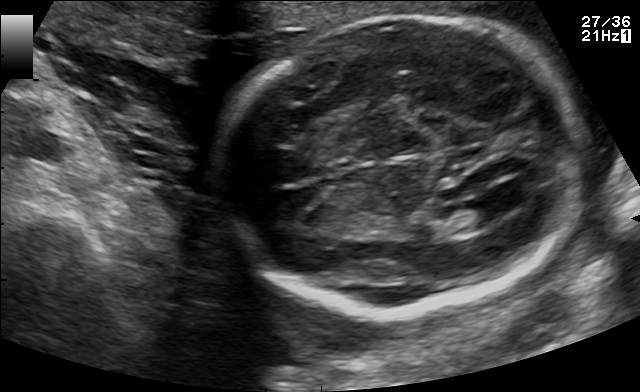
Fetal brain, trans-ventricular plane. Give [x1,y1,x2,y2] bounding boxes for each visible structure among: fetal head, CSP, LV.

Head: [212,11,595,319]
CSP: [313,161,359,189]
Lateral ventricle: [467,183,524,224]